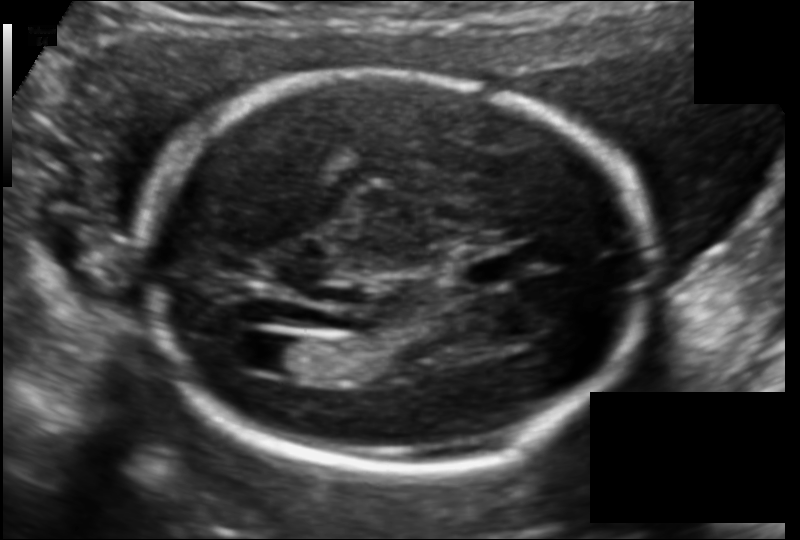
Fetal head ultrasound. Image width: 97.5 mm. Locate the lateral ventricle.

Lateral ventricle: [254,334,315,376]